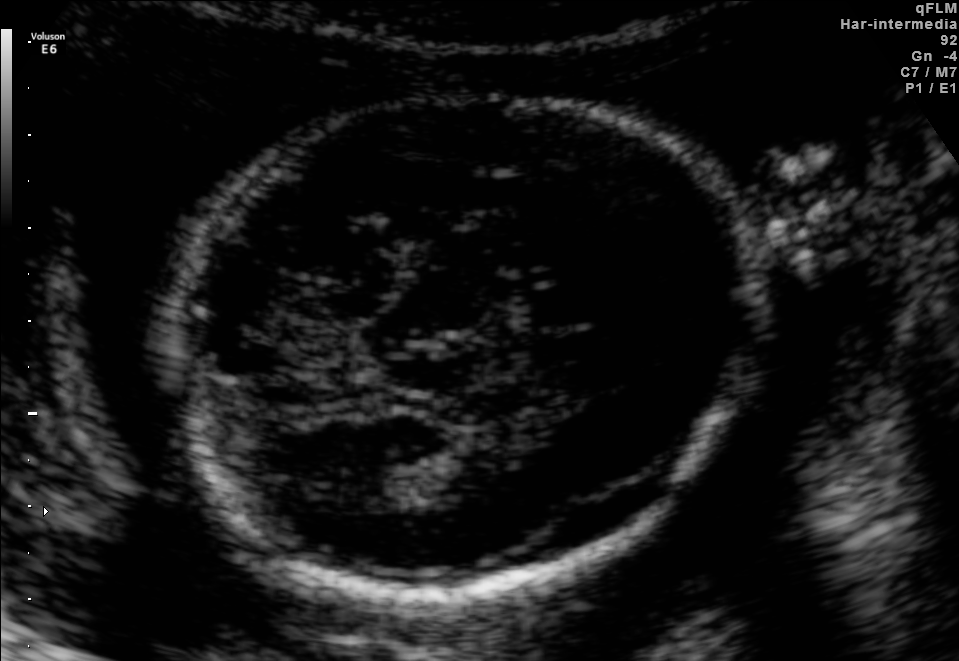
Fetal brain, trans-thalamic plane. Locate the lateral ventricle.

Lateral ventricle: [331,464,404,514]